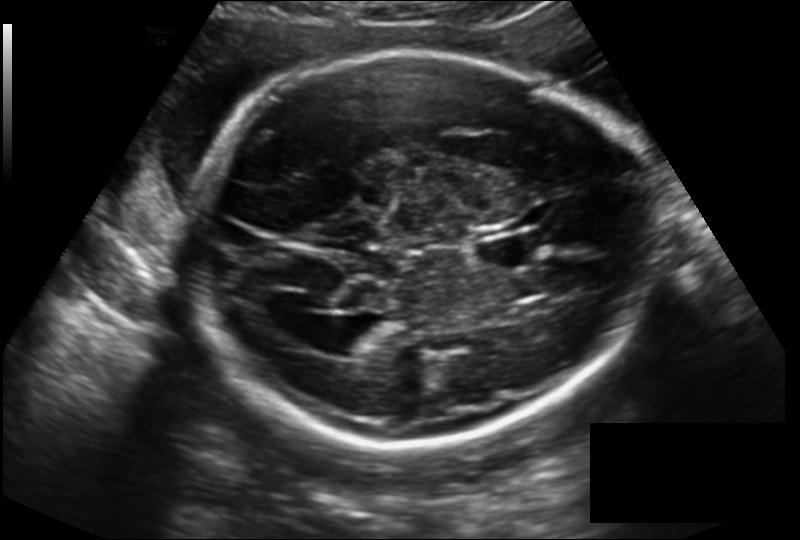
Fetal head ultrasound. Image width: 155.0 mm. Locate the fetal head and, if visible, the cavum septum pellucidum (CSP) and lateral ventricle (LV). Give bounding boxes as [x1,y1,x2,y2].

Head: [187,51,648,446]
CSP: [473,225,546,277]
Lateral ventricle: [313,313,385,360]